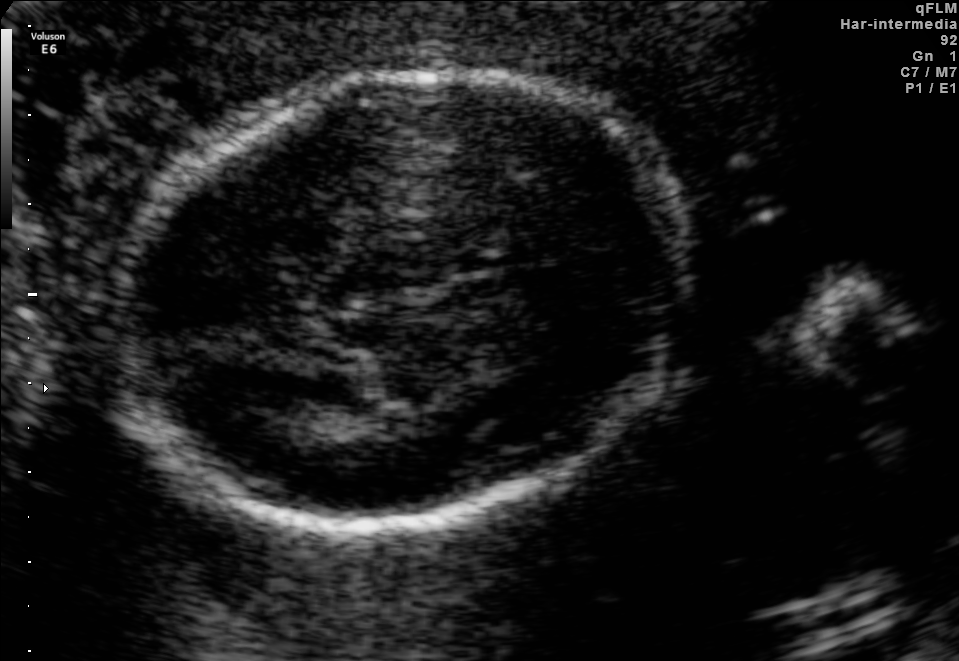
In this fetal brain, trans-thalamic plane, give bounding boxes for the head outline, cavum septum pellucidum (CSP), and lateral ventricle (LV), where visible.

Head: [119,74,688,531]